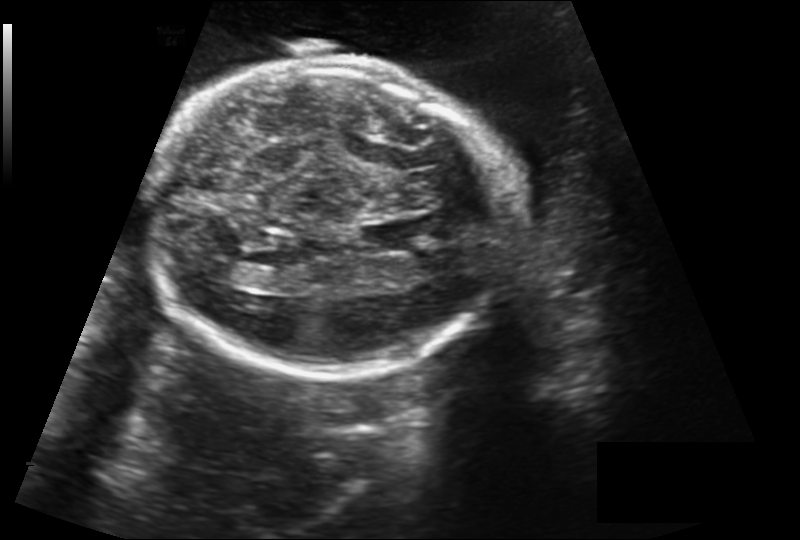
In this fetal head ultrasound, give bounding boxes for the head outline, cavum septum pellucidum (CSP), and lateral ventricle (LV), where visible. Image width: 169.6 mm.

Head: [152,58,511,376]